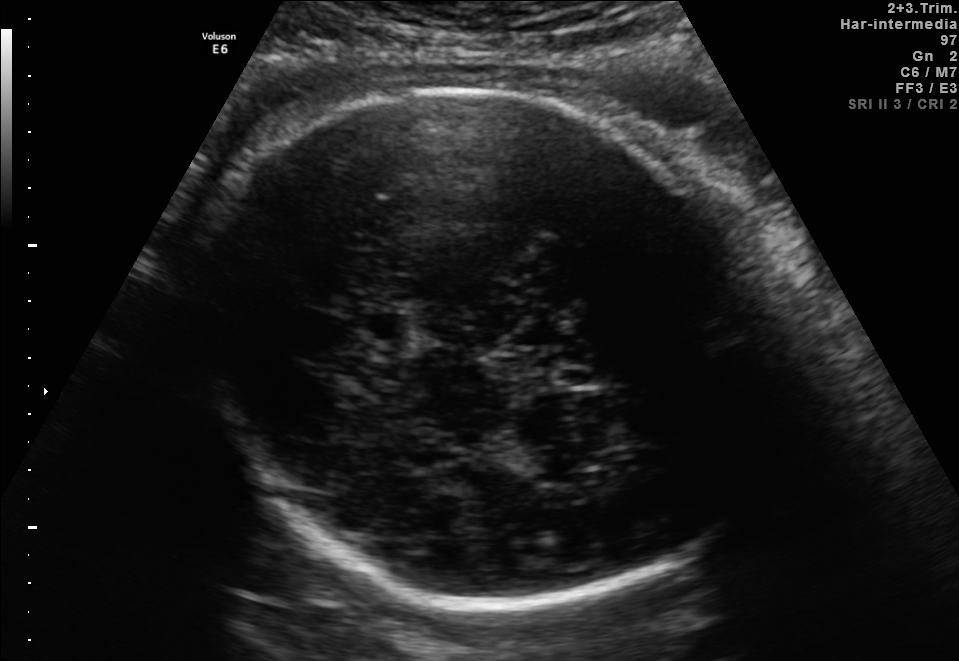
In this fetal brain, trans-thalamic plane, give the bounding box of the cavum septum pellucidum.

[349,303,411,348]